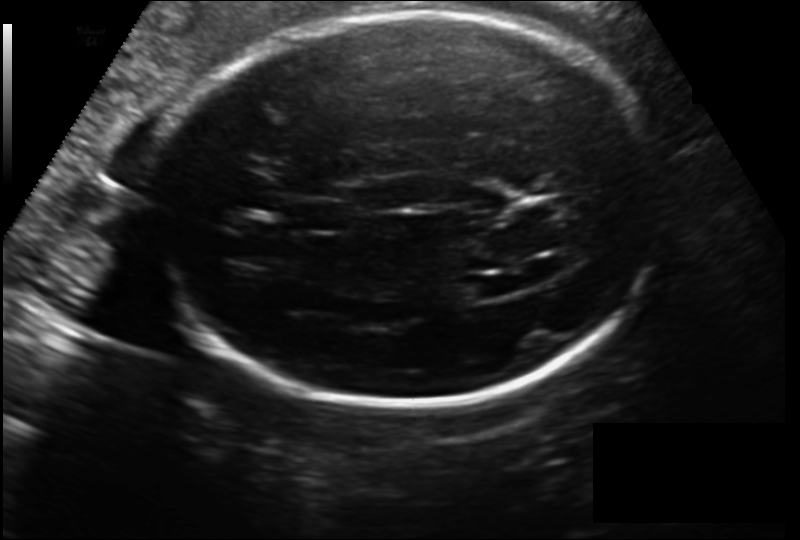
Fetal head ultrasound. Image width: 149.1 mm. Where is the cavum septum pellucidum?

CSP bounding box: [291,198,351,235]